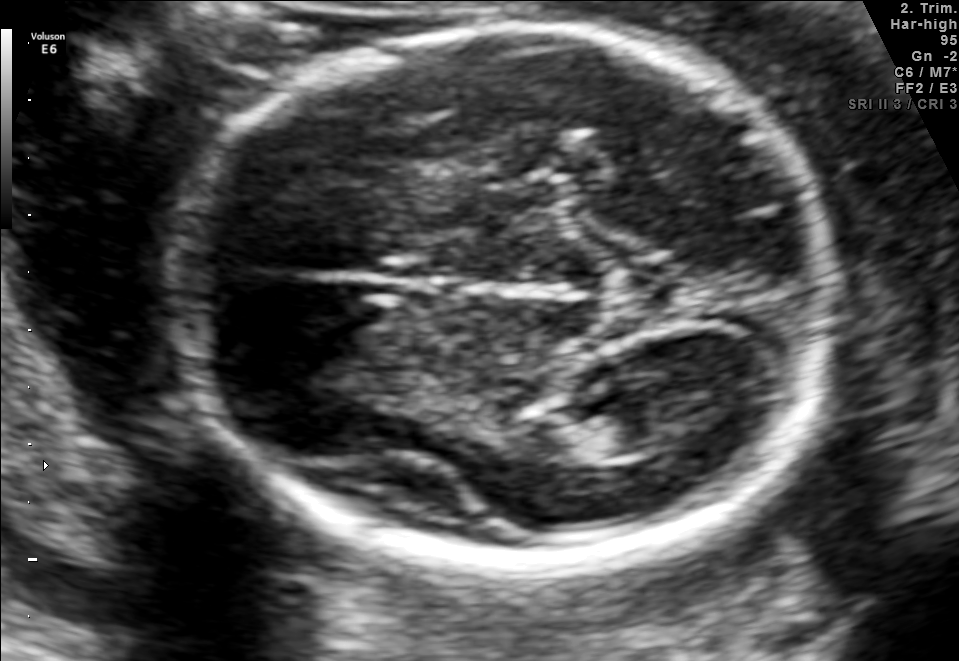
In this fetal brain, trans-thalamic plane, give the bounding box of the fetal head.

[169,28,834,563]